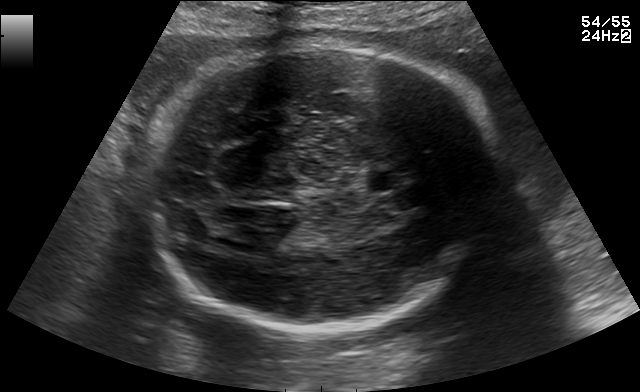
Fetal brain, trans-thalamic plane. Where is the fetal head?

Head bounding box: [138,46,507,325]